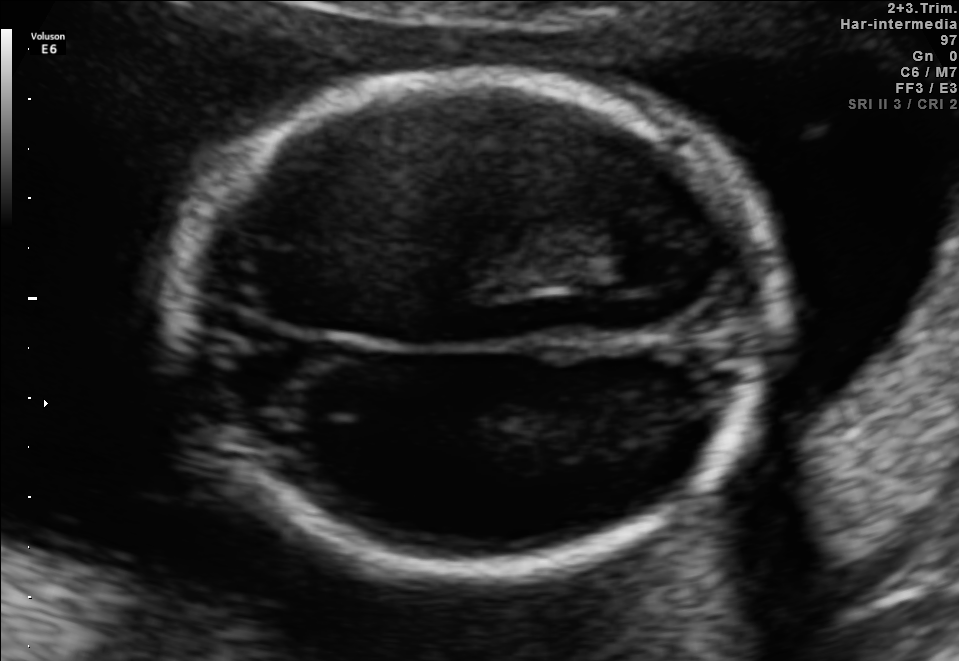
Fetal brain, trans-thalamic plane. Locate the fetal head and, if visible, the cavum septum pellucidum (CSP) and lateral ventricle (LV). Give bounding boxes as [x1,y1,x2,y2].

Head: [175,79,780,574]